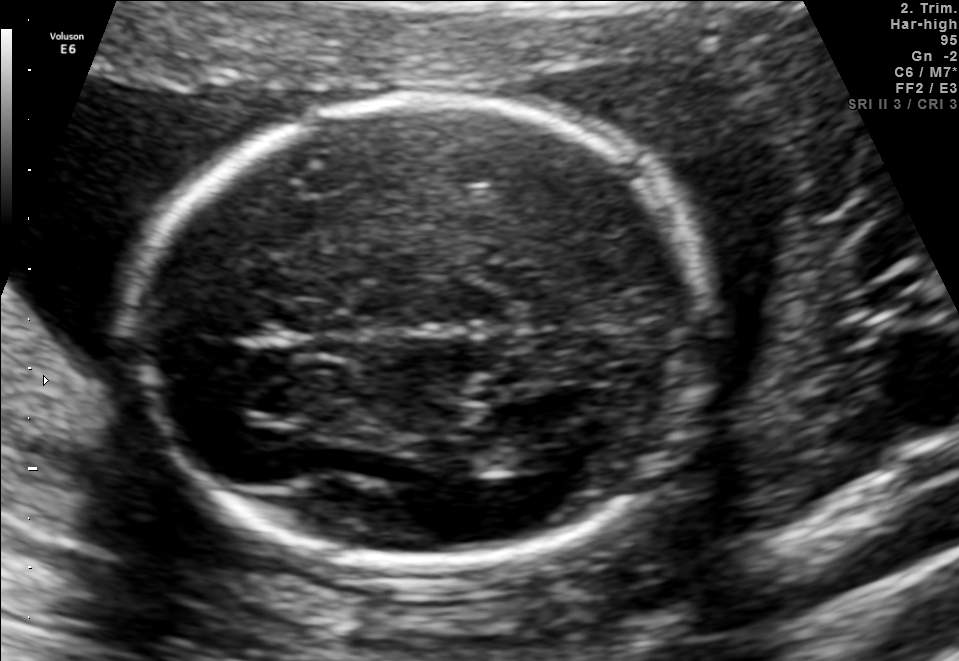
Fetal brain, trans-thalamic plane. Where is the fetal head?

Head bounding box: [137,98,698,559]